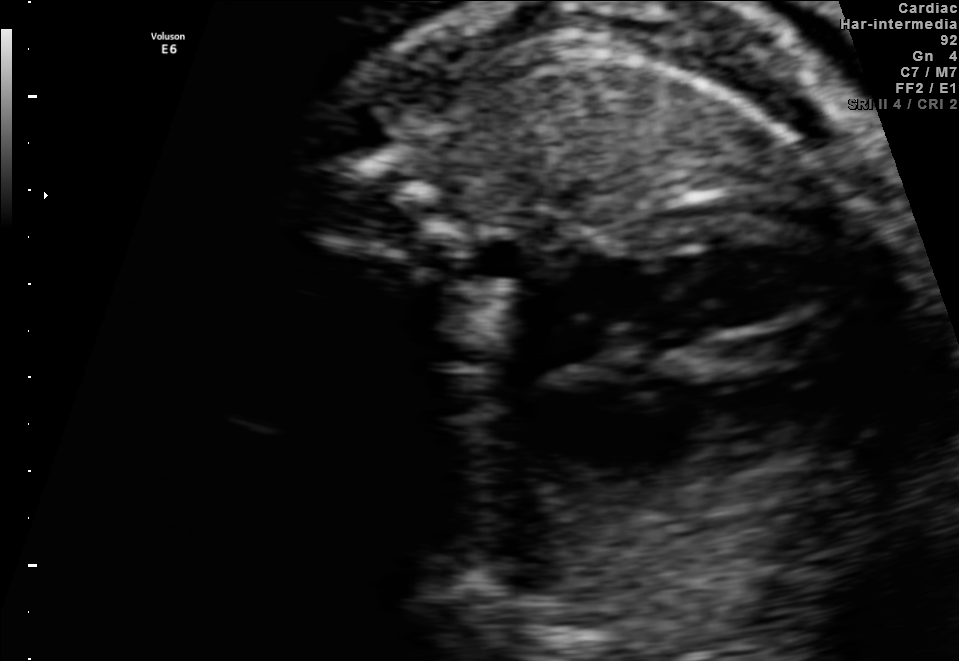
Classify this ultrasound image as one of these — fetal abdomen, fetal brain, fetal femur, fetal thorax, maternal cervix, or other. If it's fetal brain and one of the three standard brain planes (trans-thalamic, trans-cerebellum, trans-ventricular), name which.

Fetal thorax